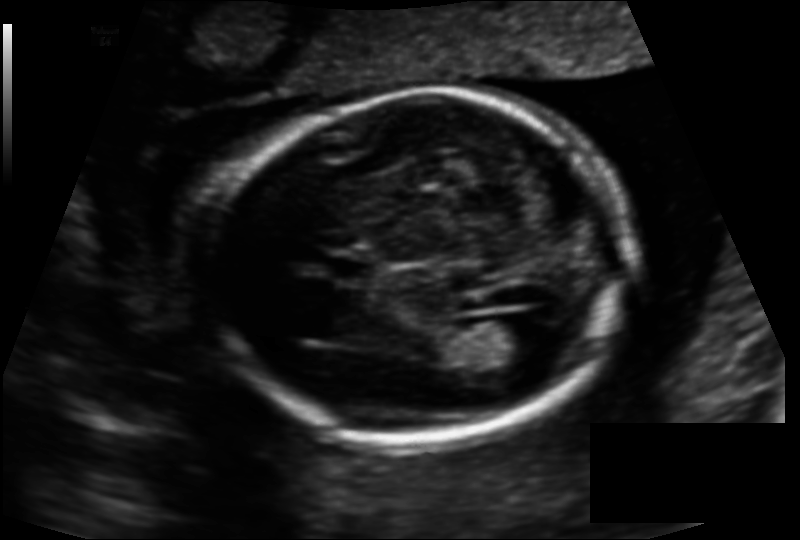
Fetal head ultrasound. Image width: 107.3 mm. Where is the lateral ventricle?

Lateral ventricle bounding box: [491,306,559,363]